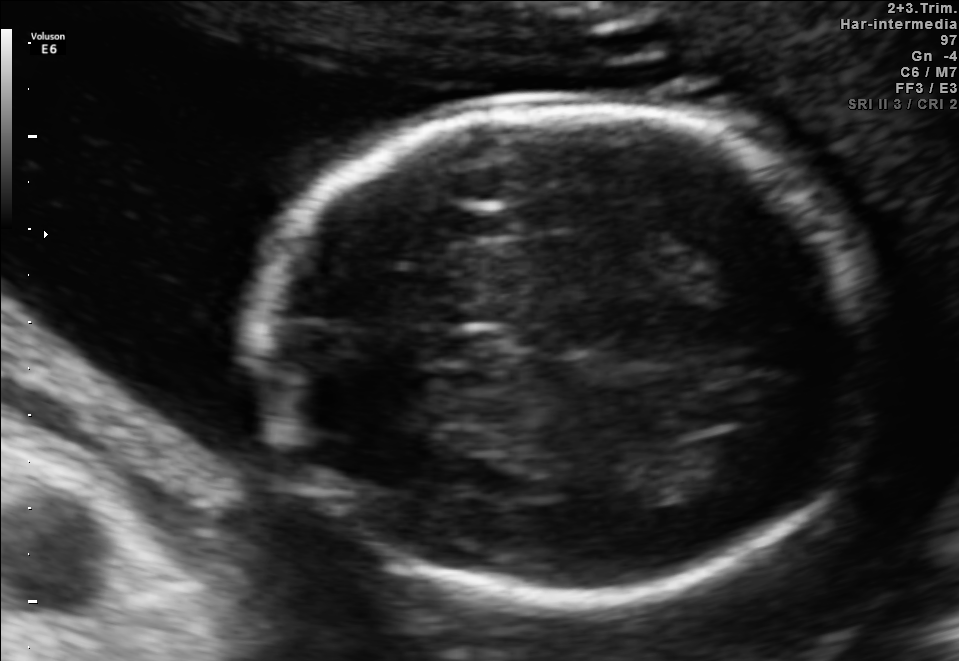
In this fetal brain, trans-ventricular plane, give the bounding box of the lateral ventricle.

[685,421,788,494]